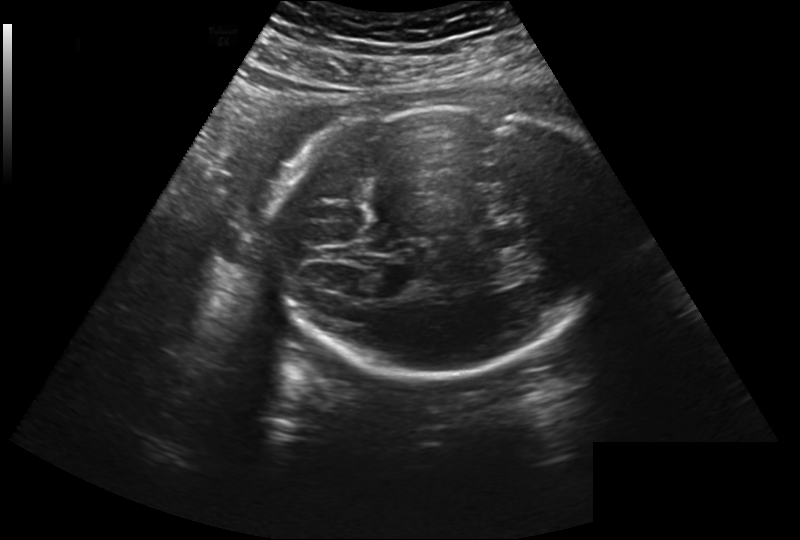
Fetal head ultrasound. Image width: 208.3 mm. Locate the cavum septum pellucidum.

CSP: [477,223,522,251]